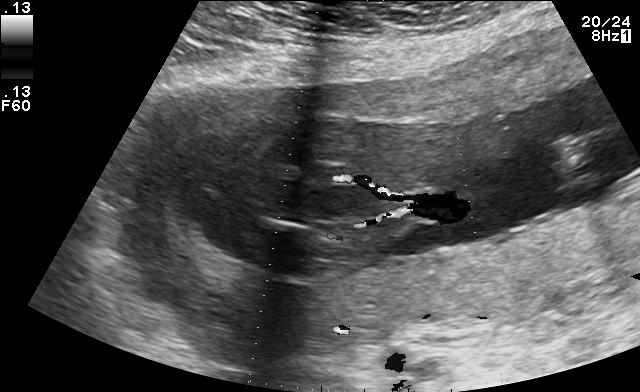
Which standard ultrasound plane is shown: fetal abdomen, fetal brain, fetal femur, fetal thorax, maternal cervix, or other? If it's fetal brain and one of the three standard brain planes (trans-thalamic, trans-cerebellum, trans-ventricular), name which.

Other